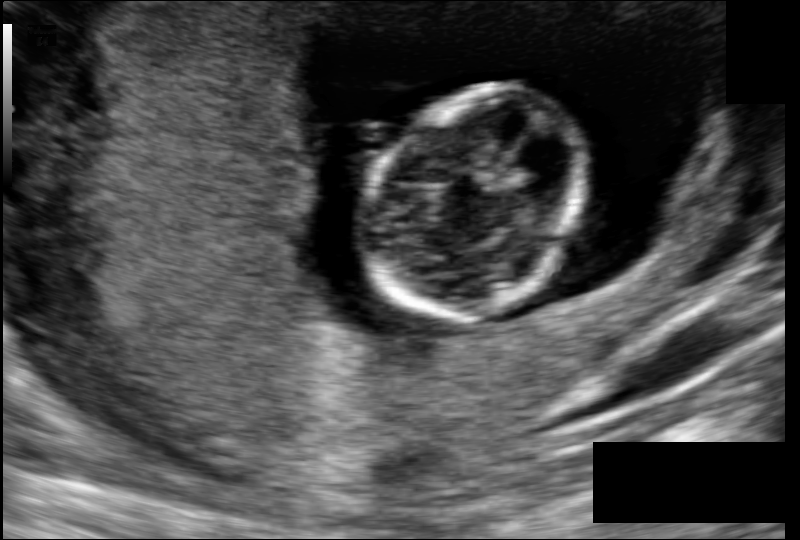
Estimate the fetal head circumference from this 2D ultrasound. Image width: 86.3 mm.

Head circumference: 77.5 mm.